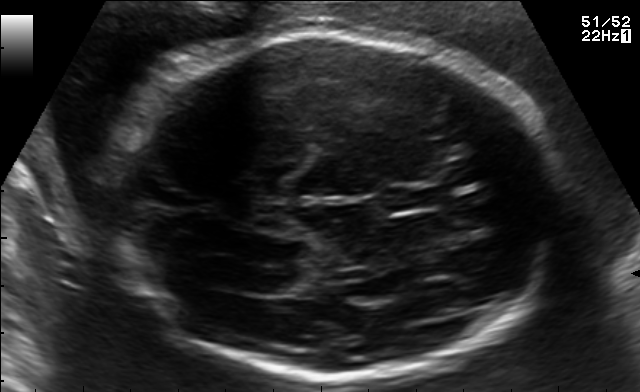
In this fetal brain, trans-ventricular plane, give bounding boxes for the head outline, cavum septum pellucidum (CSP), and lateral ventricle (LV), where visible.

Head: [97,28,575,383]
CSP: [384,186,437,214]
Lateral ventricle: [229,262,293,295]